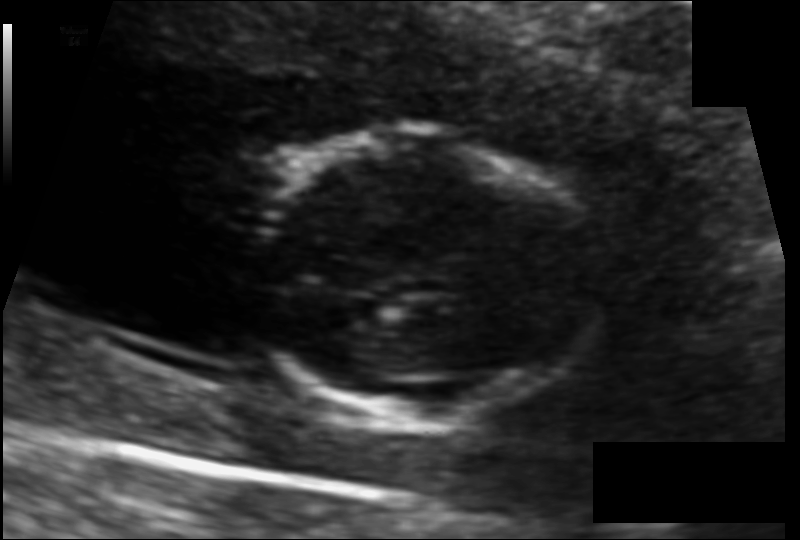
Measure the fetal head circumference shown in this ultrasound image. Image width: 72.8 mm.

Head circumference: 94.3 mm.